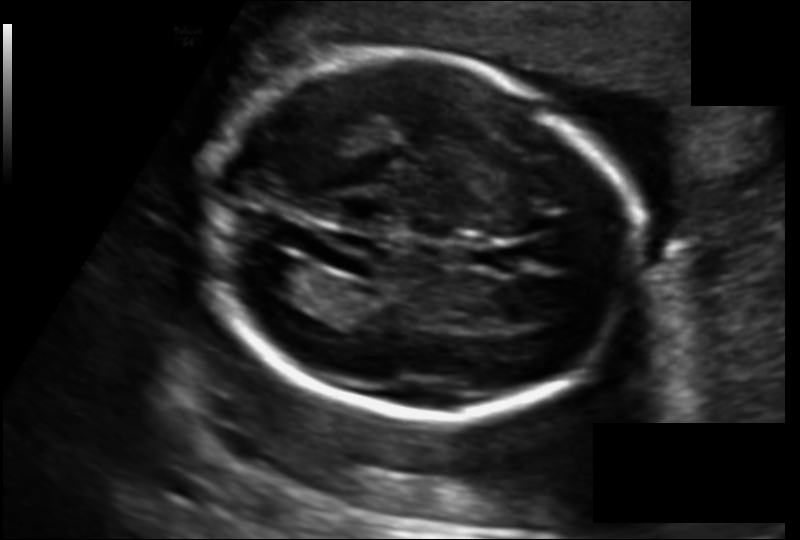
Fetal head ultrasound. Image width: 107.9 mm. Locate the fetal head and, if visible, the cavum septum pellucidum (CSP) and lateral ventricle (LV). Give bounding boxes as [x1,y1,x2,y2].

Head: [203,51,632,418]
CSP: [465,242,520,272]
Lateral ventricle: [247,244,319,305]